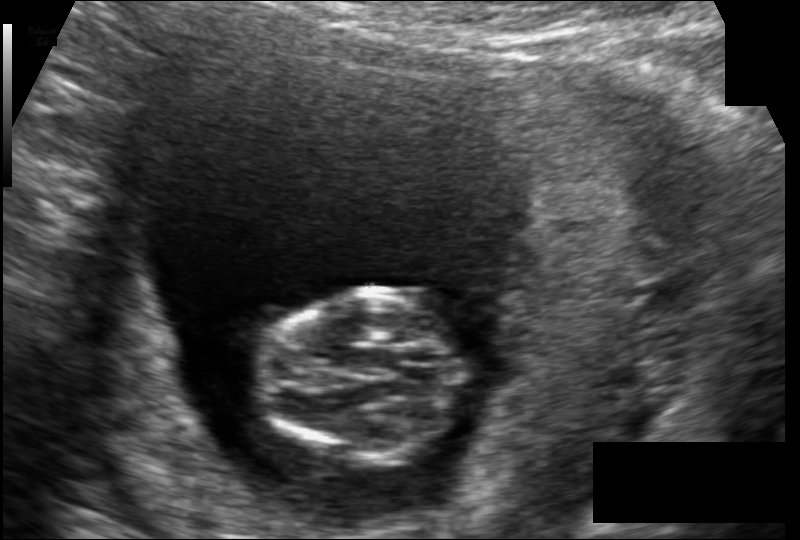
Measure the fetal head circumference shown in this ultrasound image. Image width: 93.8 mm.

Head circumference: 74.0 mm.